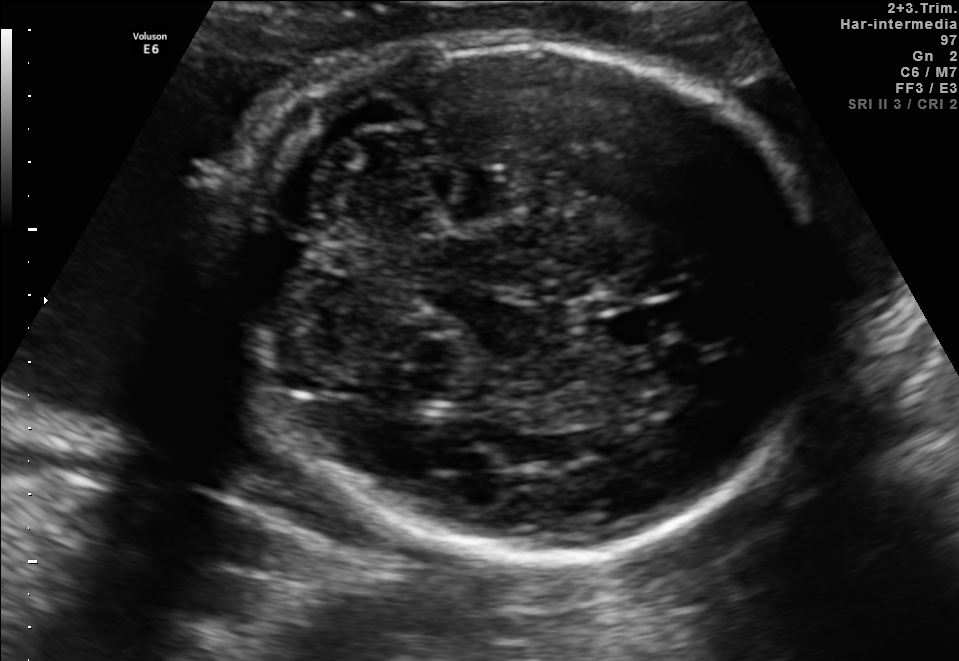
This is a 2D ultrasound frame. Does it show fetal abdomen, fetal brain, fetal femur, fetal thorax, maternal cervix, or other? If it's fetal brain and one of the three standard brain planes (trans-thalamic, trans-cerebellum, trans-ventricular), name which.

Fetal brain (trans-cerebellum plane)